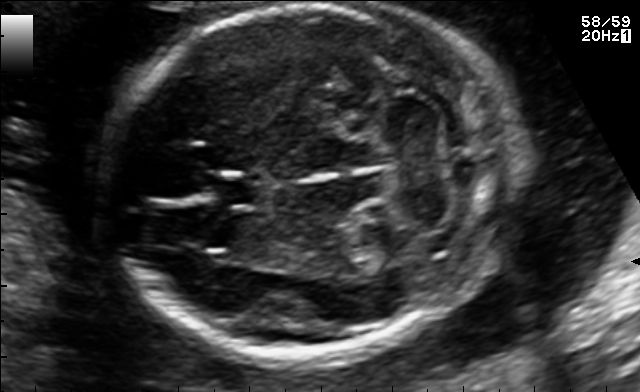
In this fetal brain, trans-cerebellum plane, give bounding boxes for the head outline, cavum septum pellucidum (CSP), and lateral ventricle (LV), where visible.

Head: [110,3,521,355]
CSP: [207,173,263,207]